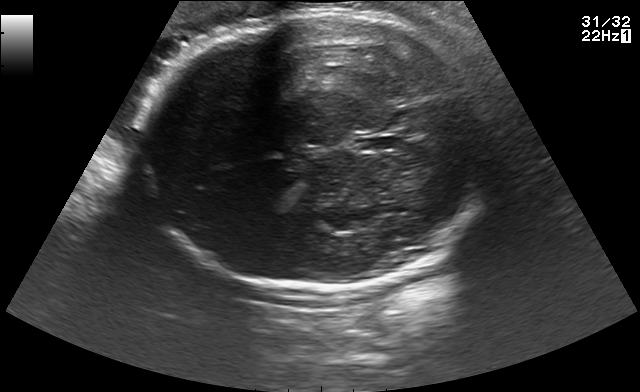
In this fetal brain, trans-thalamic plane, give the bounding box of the cavum septum pellucidum.

[356,135,398,152]